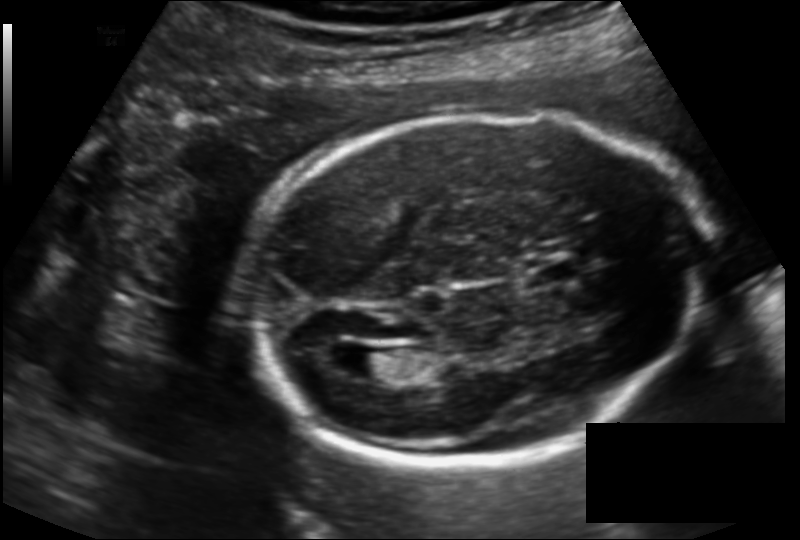
Fetal head ultrasound. Image width: 114.4 mm. Locate the fetal head and, if visible, the cavum septum pellucidum (CSP) and lateral ventricle (LV). Give bounding boxes as [x1,y1,x2,y2].

Head: [242,110,708,464]
CSP: [522,257,578,291]
Lateral ventricle: [344,345,400,380]